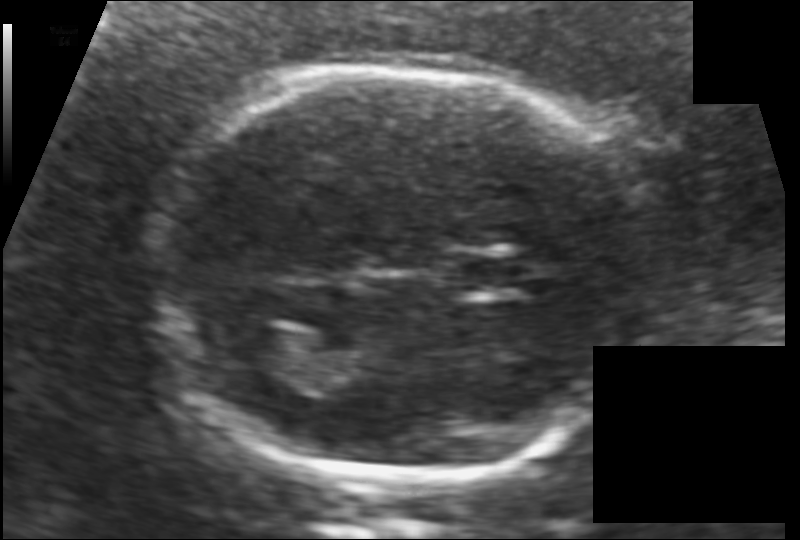
Estimate the fetal head circumference from this 2D ultrasound.

Head circumference: 171.4 mm (image width 94.0 mm).